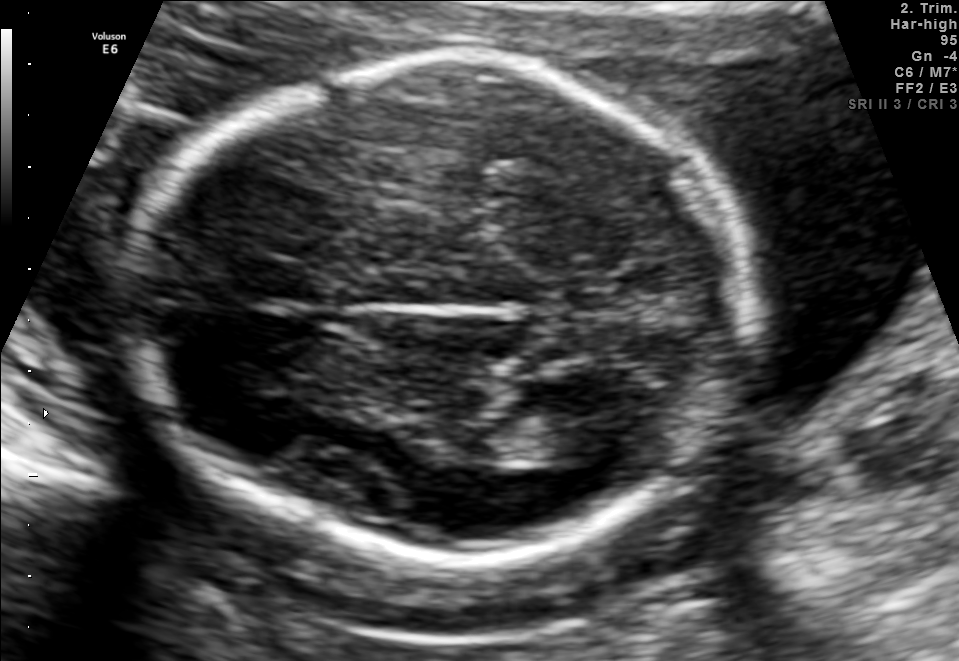
Fetal brain, trans-thalamic plane. Locate the fetal head and, if visible, the cavum septum pellucidum (CSP) and lateral ventricle (LV). Give bounding boxes as [x1,y1,x2,y2].

Head: [126,64,757,561]
Lateral ventricle: [515,409,619,469]